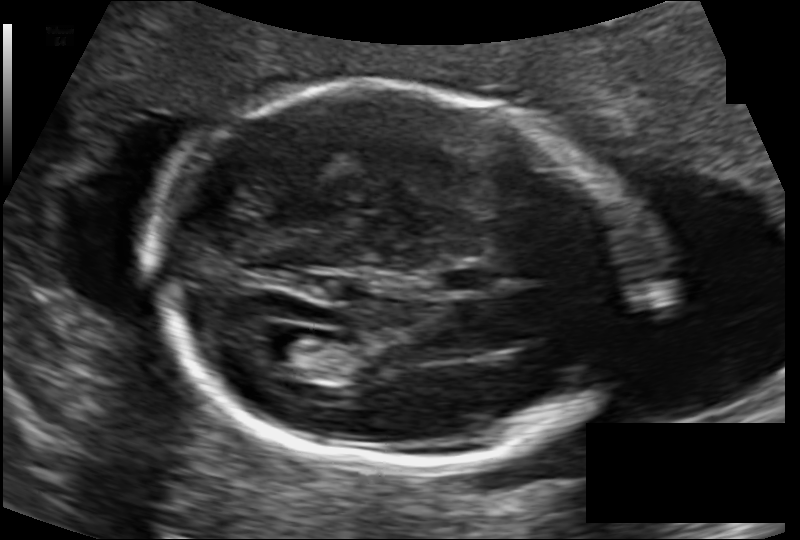
What is the fetal head circumference? Image width is 95.8 mm.

169.7 mm